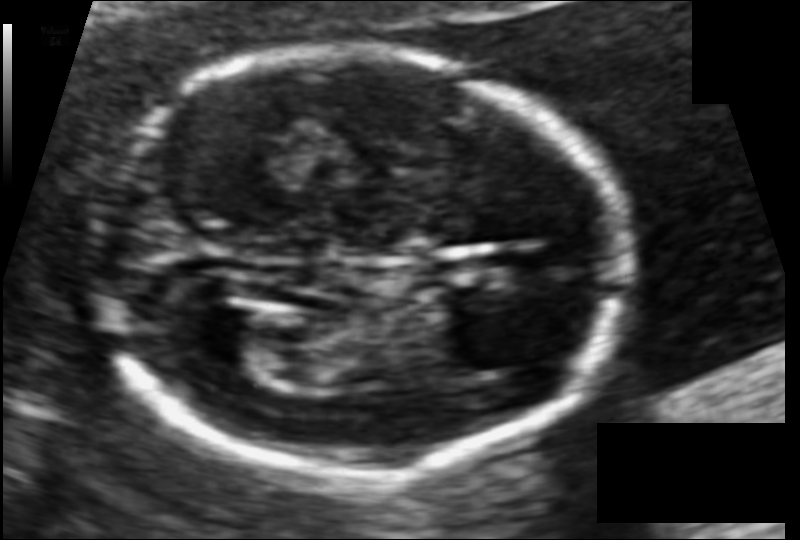
Fetal head ultrasound. Image width: 69.9 mm. Locate the lateral ventricle.

Lateral ventricle: [180,298,276,373]